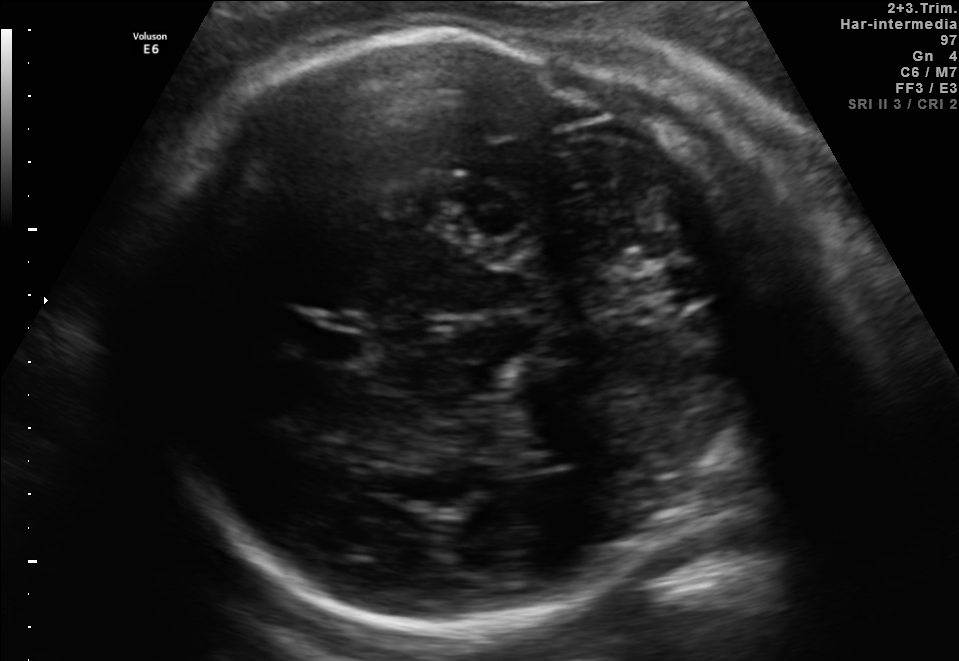
This is a 2D ultrasound frame. Does it show fetal abdomen, fetal brain, fetal femur, fetal thorax, maternal cervix, or other? If it's fetal brain and one of the three standard brain planes (trans-thalamic, trans-cerebellum, trans-ventricular), name which.

Fetal brain (trans-thalamic plane)